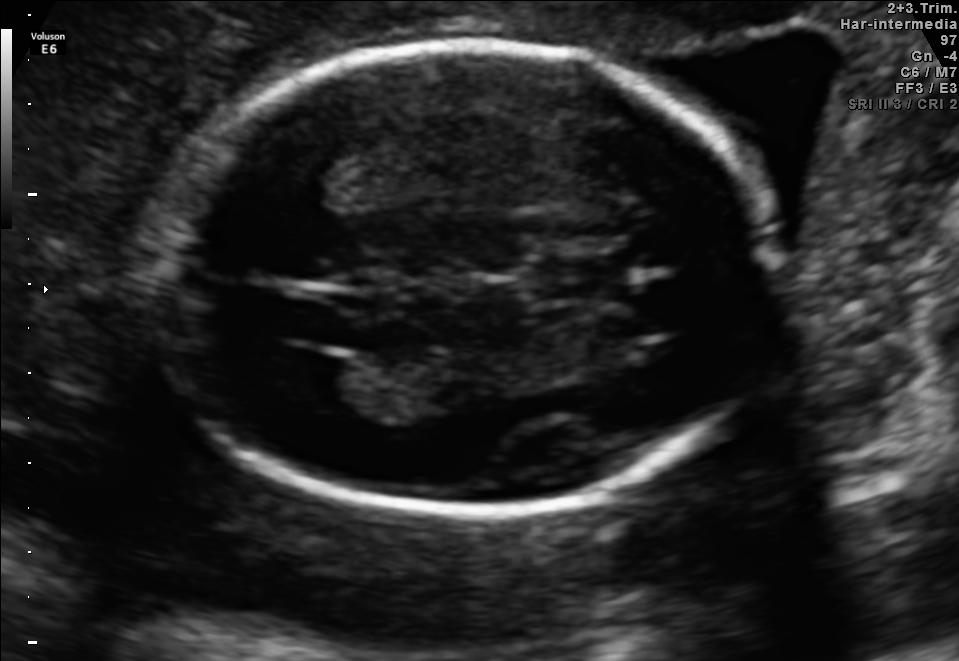
Fetal brain, trans-ventricular plane. Locate the fetal head.

Head: [144,37,797,520]